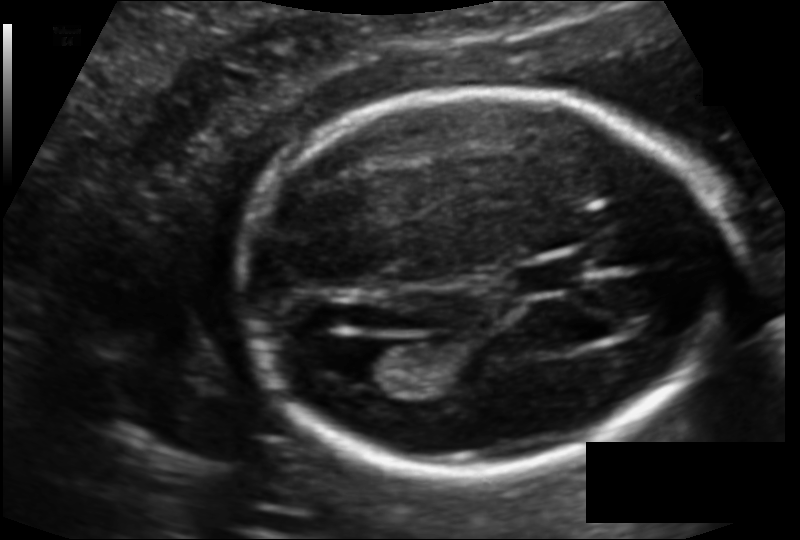
Fetal head ultrasound. Image width: 96.9 mm. Where is the fetal head?

Head bounding box: [237,89,722,475]